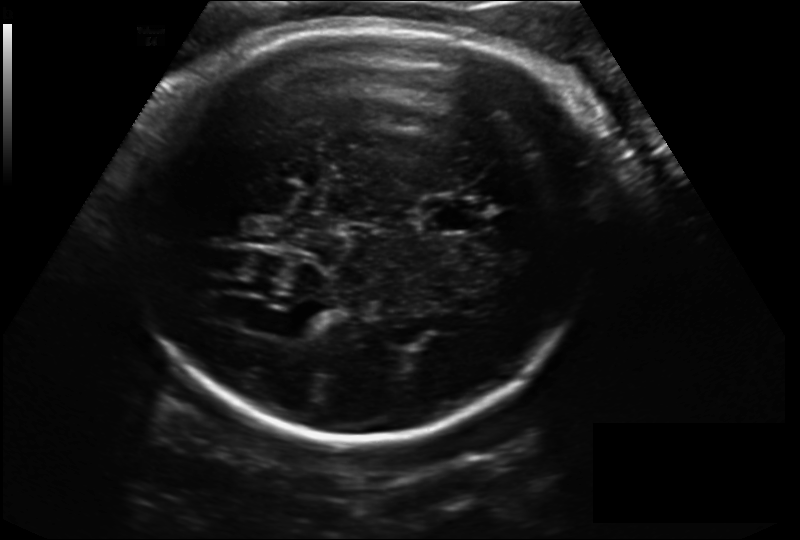
In this fetal head ultrasound, give bounding boxes for the head outline, cavum septum pellucidum (CSP), and lateral ventricle (LV), where visible. Image width: 158.7 mm.

Head: [133,22,603,438]
CSP: [423,199,485,232]
Lateral ventricle: [266,307,321,344]